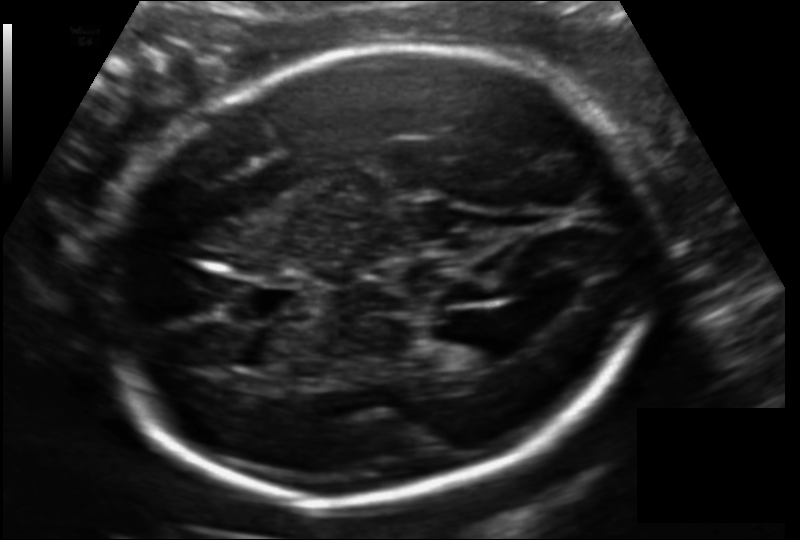
Fetal head ultrasound. Image width: 111.6 mm. Where is the lateral ventricle?

Lateral ventricle bounding box: [435,327,504,377]